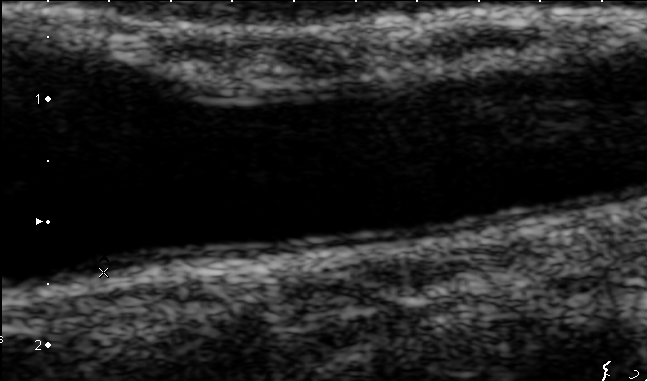
Classify this ultrasound image as one of these — fetal abdomen, fetal brain, fetal femur, fetal thorax, maternal cervix, or other. If it's fetal brain and one of the three standard brain planes (trans-thalamic, trans-cerebellum, trans-ventricular), name which.

Other